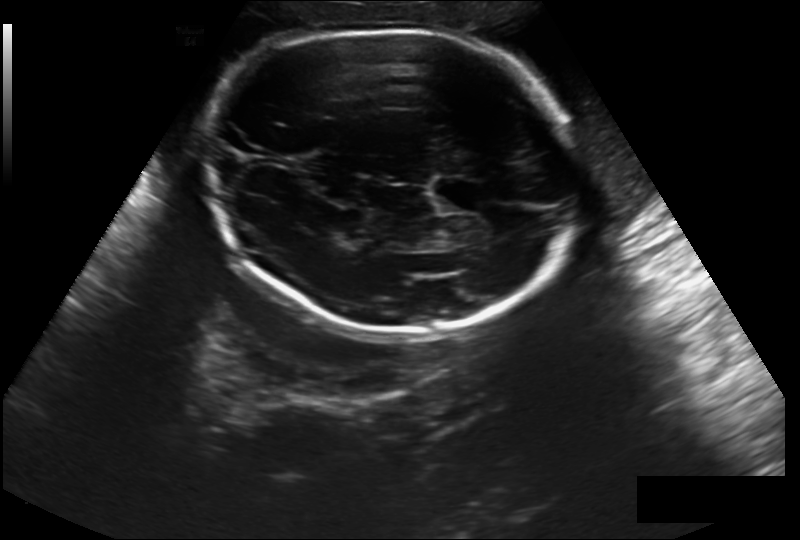
Fetal head ultrasound. Image width: 195.6 mm. Where is the fetal head?

Head bounding box: [201,29,579,336]